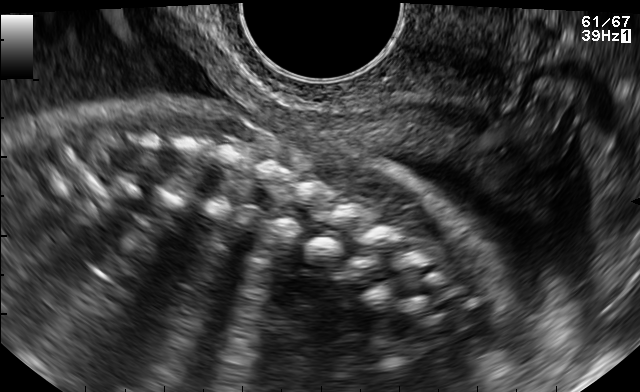
Which standard ultrasound plane is shown: fetal abdomen, fetal brain, fetal femur, fetal thorax, maternal cervix, or other? If it's fetal brain and one of the three standard brain planes (trans-thalamic, trans-cerebellum, trans-ventricular), name which.

Other